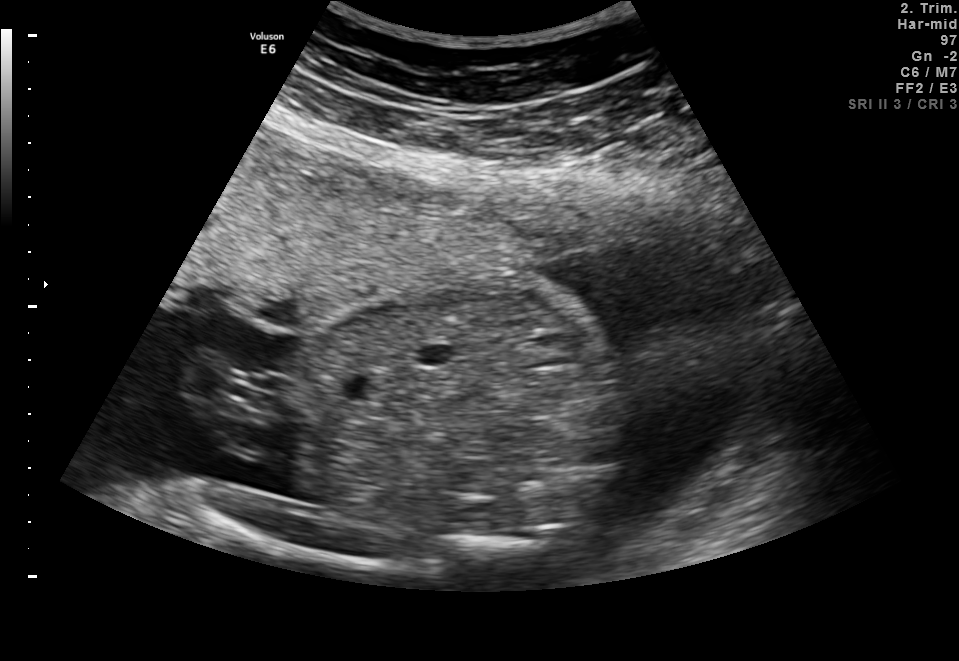
This is a 2D ultrasound frame. Does it show fetal abdomen, fetal brain, fetal femur, fetal thorax, maternal cervix, or other? If it's fetal brain and one of the three standard brain planes (trans-thalamic, trans-cerebellum, trans-ventricular), name which.

Other